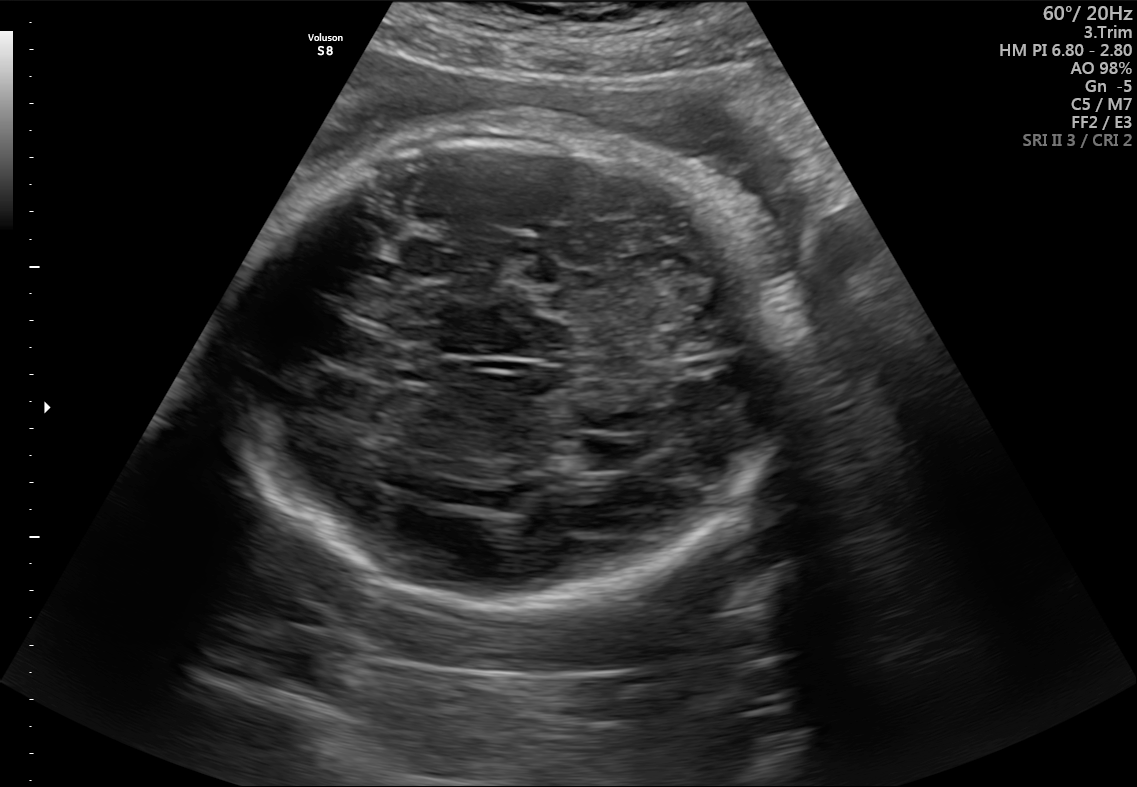
Fetal brain, trans-thalamic plane. Locate the fetal head and, if visible, the cavum septum pellucidum (CSP) and lateral ventricle (LV). Give bounding boxes as [x1,y1,x2,y2].

Head: [221,130,798,605]
Lateral ventricle: [571,435,631,471]